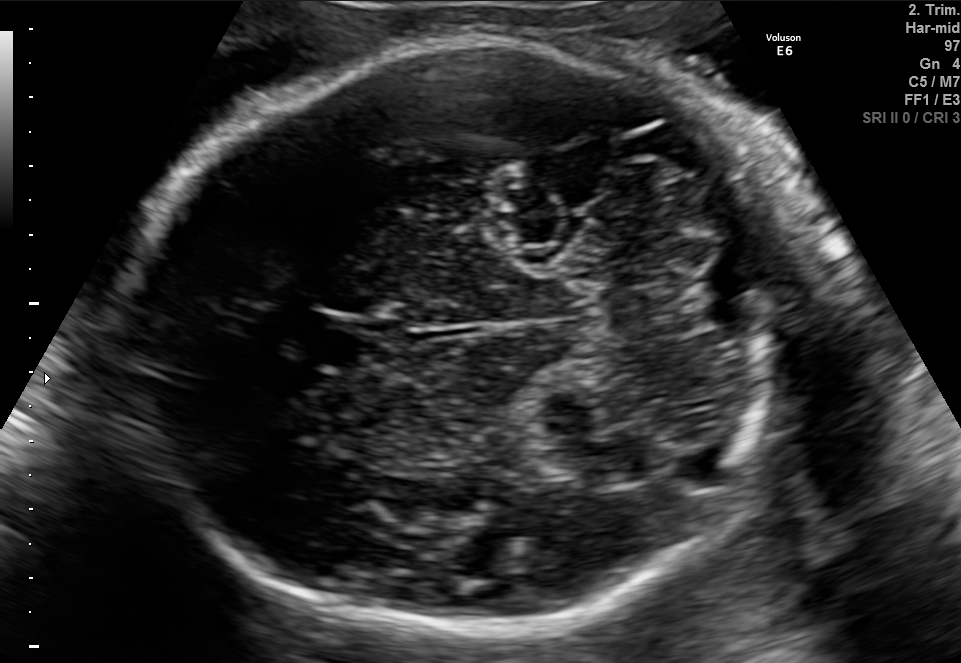
Fetal brain, trans-cerebellum plane. Give [x1,y1,x2,y2] bounding boxes for each visible structure among: fetal head, CSP, LV.

Head: [135,43,782,636]
CSP: [292,307,385,381]